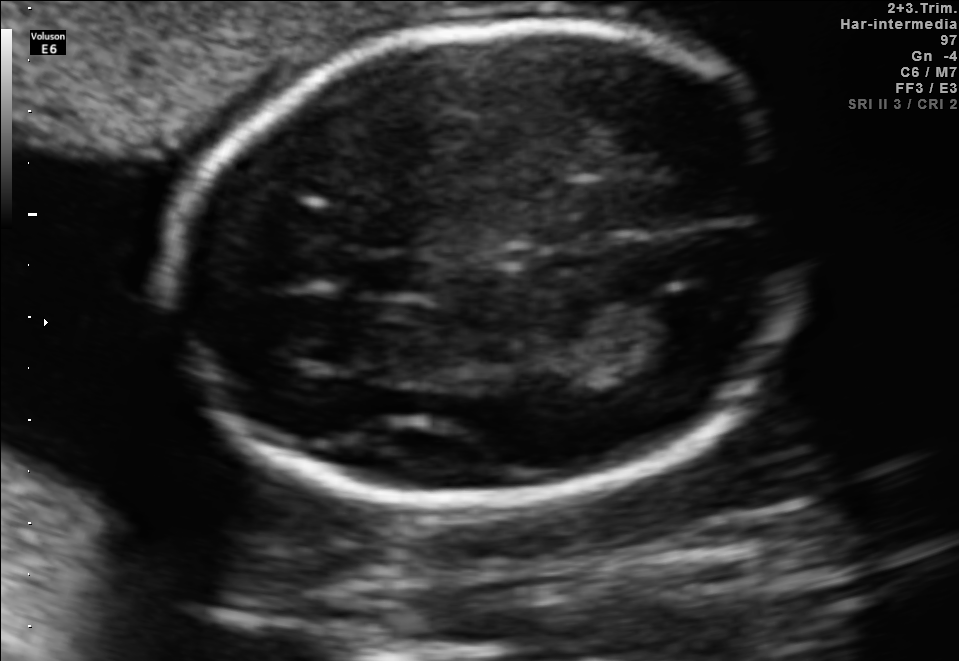
In this fetal brain, trans-thalamic plane, give the bounding box of the lateral ventricle.

[580,287,716,370]